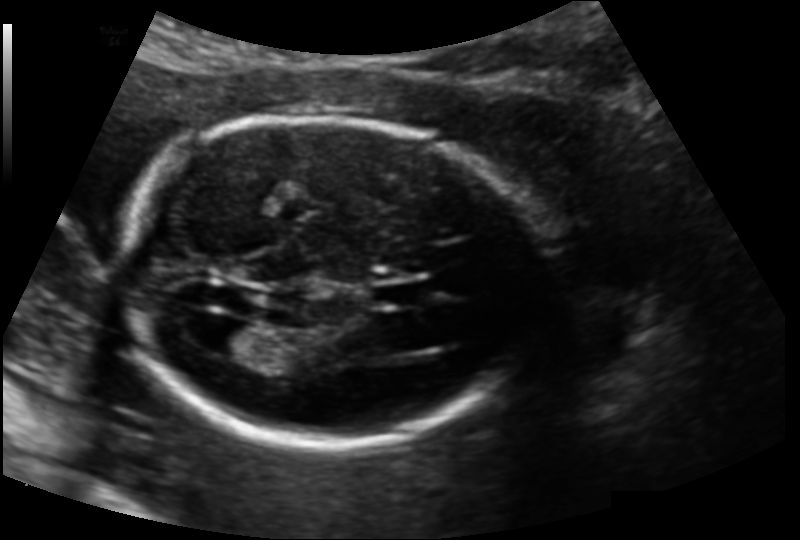
From this fetal ultrasound, estimate the head circumference (image width 111.6 mm).

Head circumference: 177.8 mm.